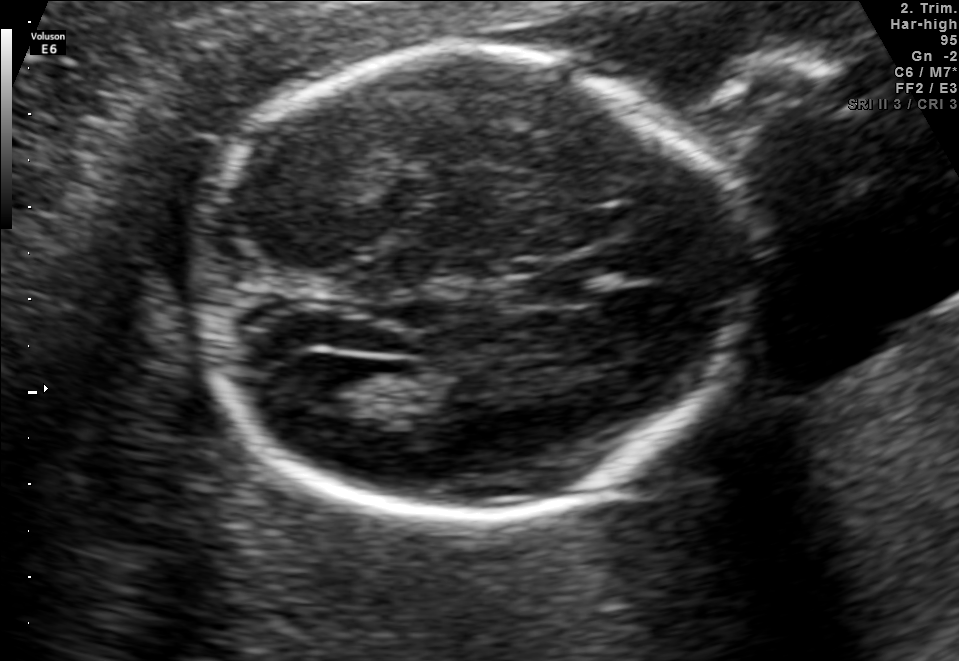
Fetal brain, trans-ventricular plane. Where is the fetal head?

Head bounding box: [187,38,762,527]